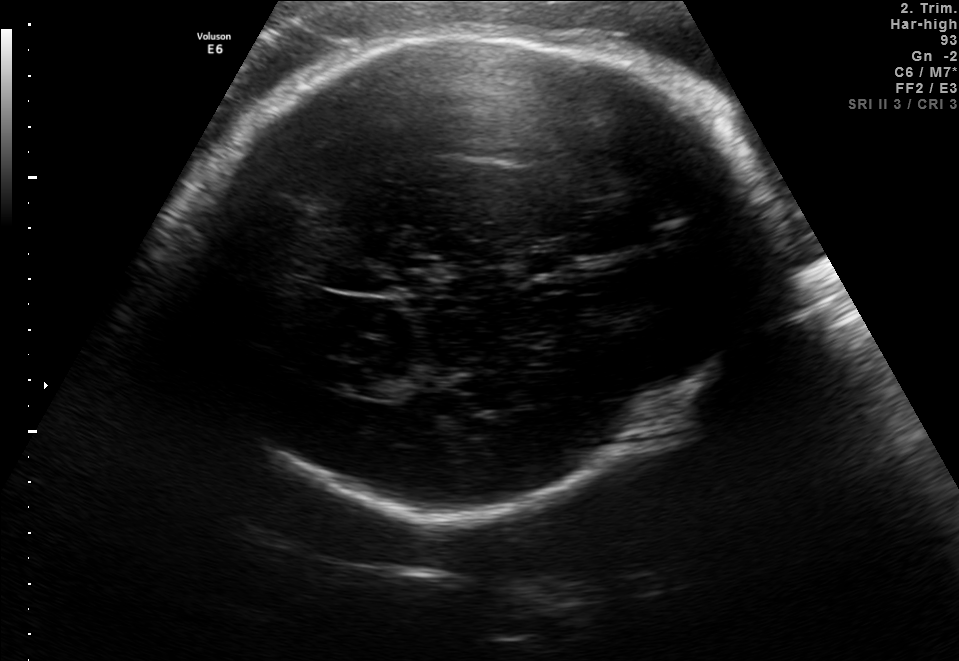
Fetal brain, trans-thalamic plane. Give [x1,y1,x2,y2] bounding boxes for each visible structure among: fetal head, CSP, LV.

Head: [188,35,759,514]
CSP: [523,251,573,275]
Lateral ventricle: [341,363,410,403]